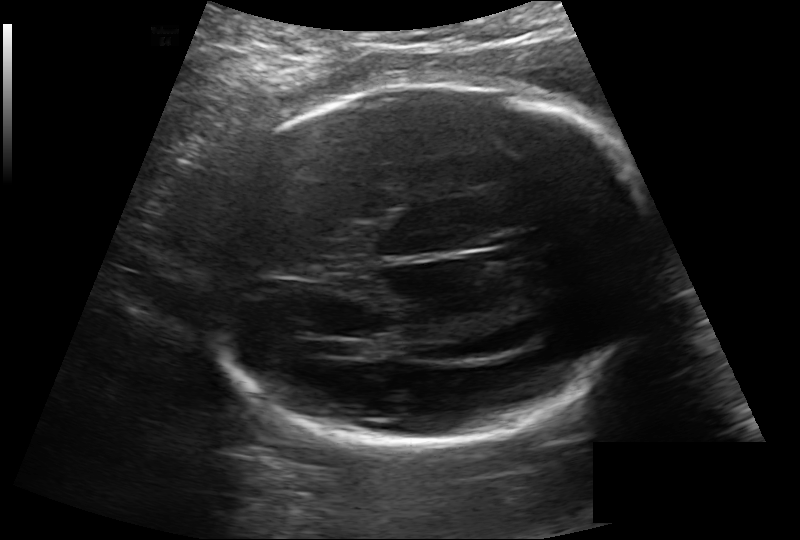
Estimate the fetal head circumference from this 2D ultrasound. Image width: 151.0 mm.

Head circumference: 247.1 mm.